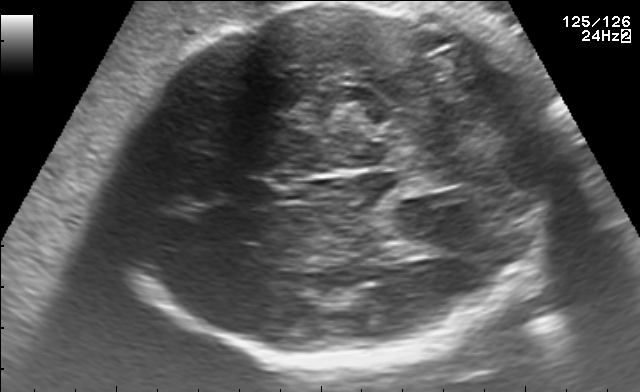
Fetal brain, trans-thalamic plane. Where is the fetal head?

Head bounding box: [113,2,578,366]